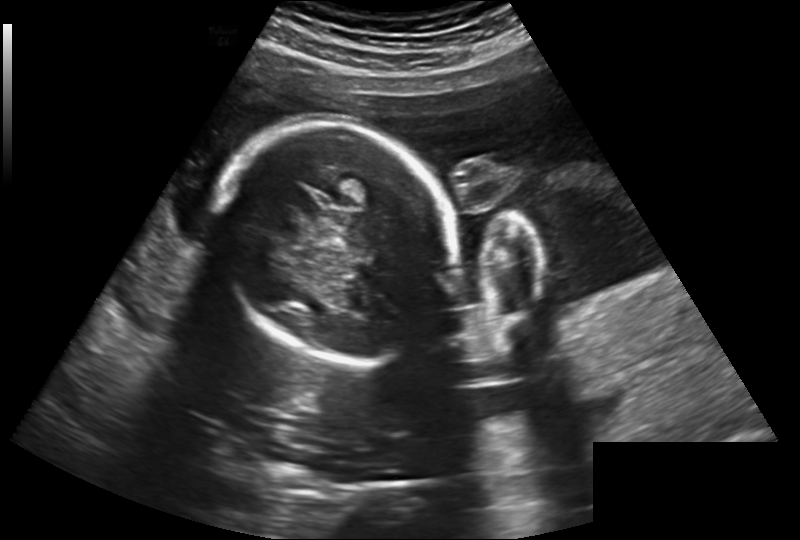
Estimate the fetal head circumference from this 2D ultrasound.

Head circumference: 206.9 mm (image width 208.4 mm).